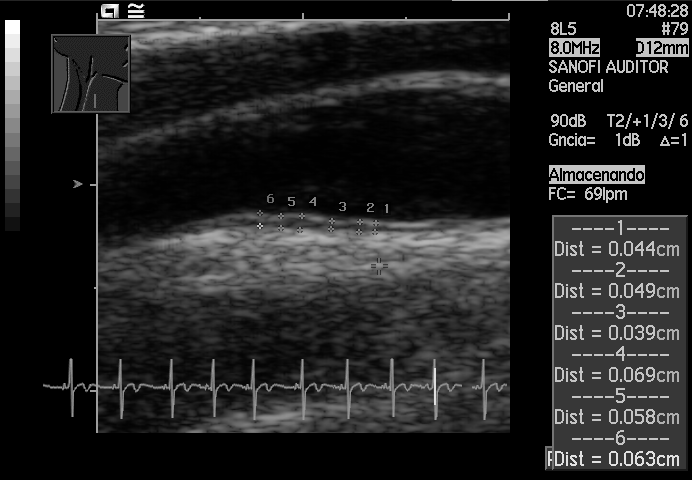
This is a 2D ultrasound frame. Does it show fetal abdomen, fetal brain, fetal femur, fetal thorax, maternal cervix, or other? If it's fetal brain and one of the three standard brain planes (trans-thalamic, trans-cerebellum, trans-ventricular), name which.

Other